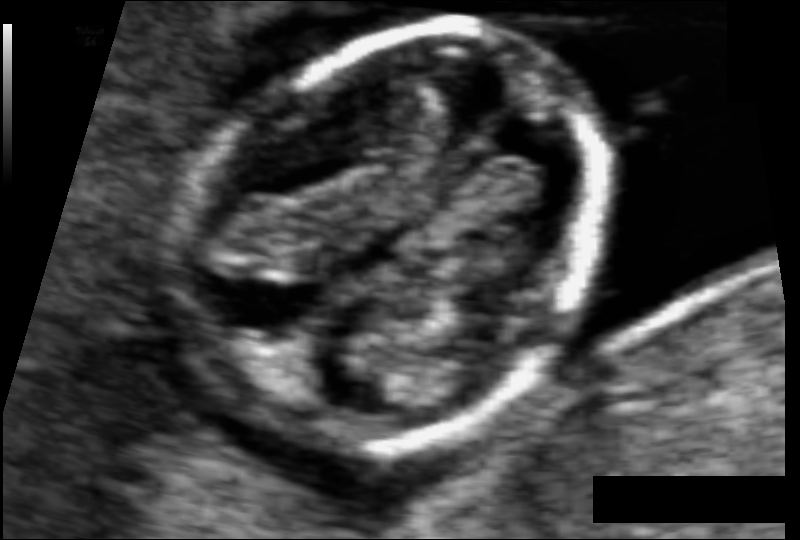
Fetal head ultrasound. Image width: 47.6 mm. Locate the fetal head.

Head: [189,29,610,448]